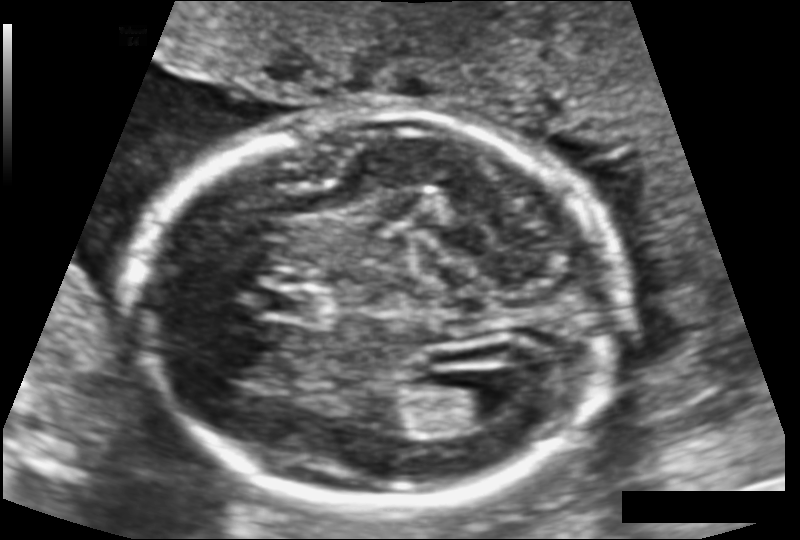
Estimate the fetal head circumference from this 2D ultrasound. Image width: 99.5 mm.

Head circumference: 179.0 mm.